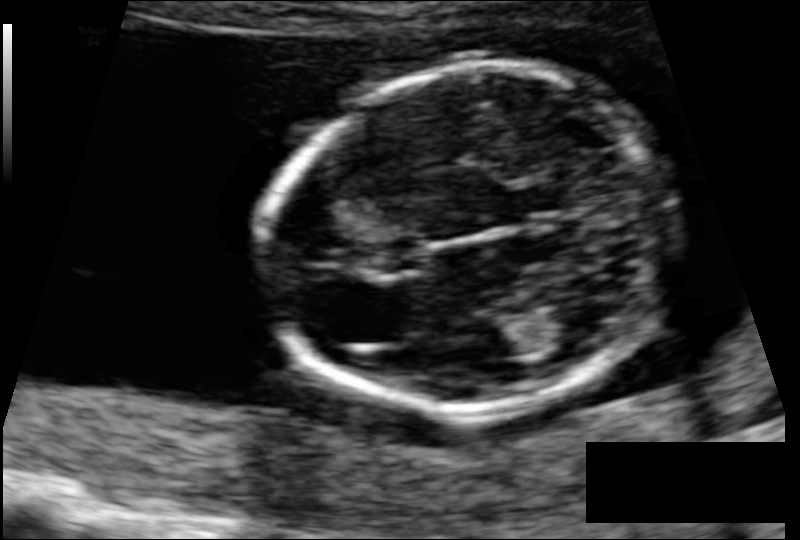
Fetal head ultrasound. Image width: 70.5 mm. Locate the fetal head.

Head: [263,68,674,418]